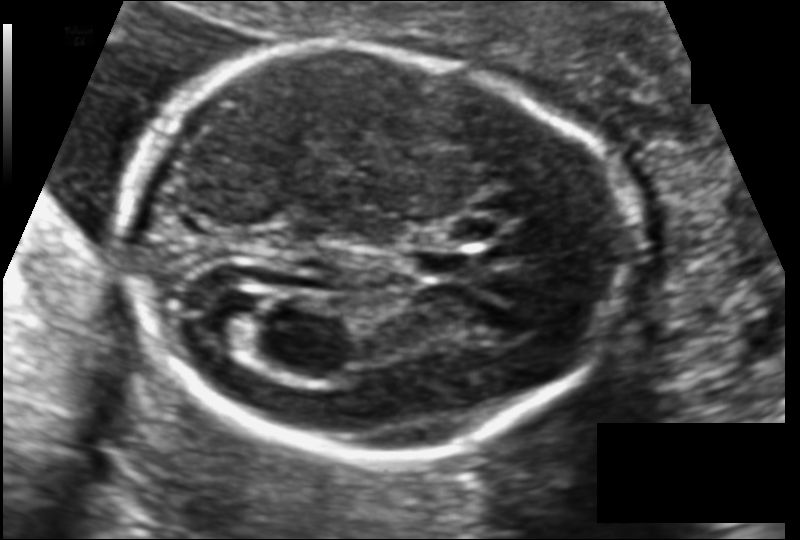
In this fetal head ultrasound, give the bounding box of the fetal head. Image width: 93.1 mm.

[123,49,622,458]